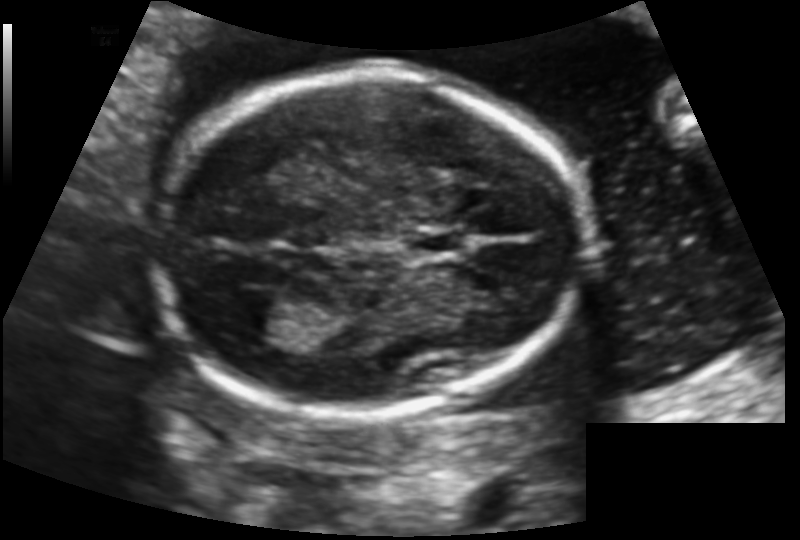
Fetal head ultrasound. Image width: 103.6 mm. Where is the fetal head?

Head bounding box: [152,68,585,413]